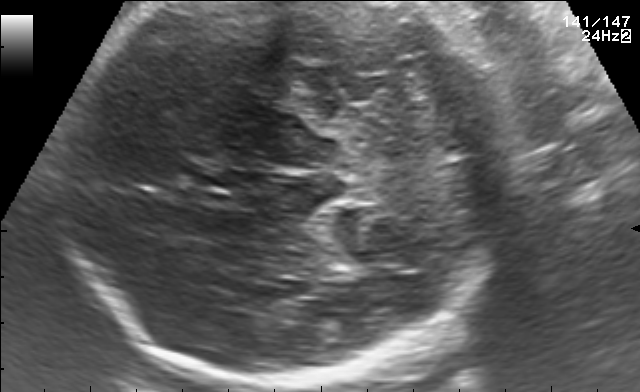
In this fetal brain, trans-cerebellum plane, give bounding boxes for the head outline, cavum septum pellucidum (CSP), and lateral ventricle (LV), where visible.

Head: [67,4,498,385]